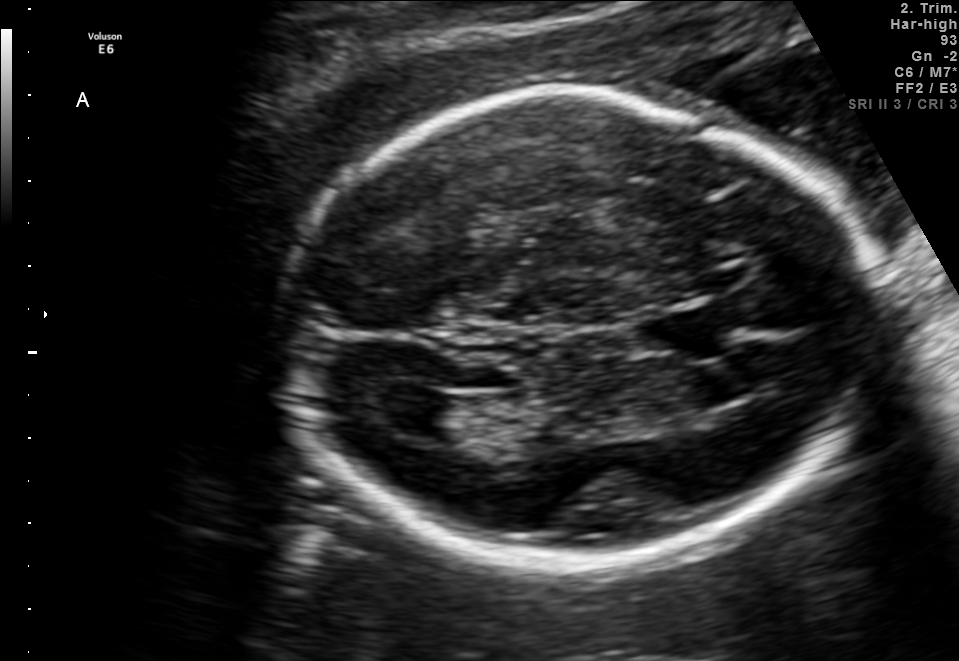
In this fetal brain, trans-ventricular plane, give the bounding box of the cavum septum pellucidum.

[630,309,702,354]